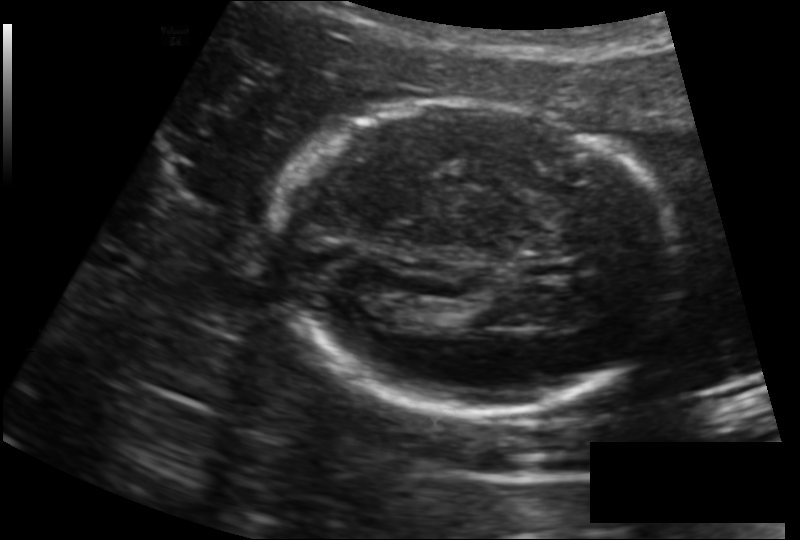
Measure the fetal head circumference shown in this ultrasound image. Image width: 125.2 mm.

Head circumference: 183.8 mm.